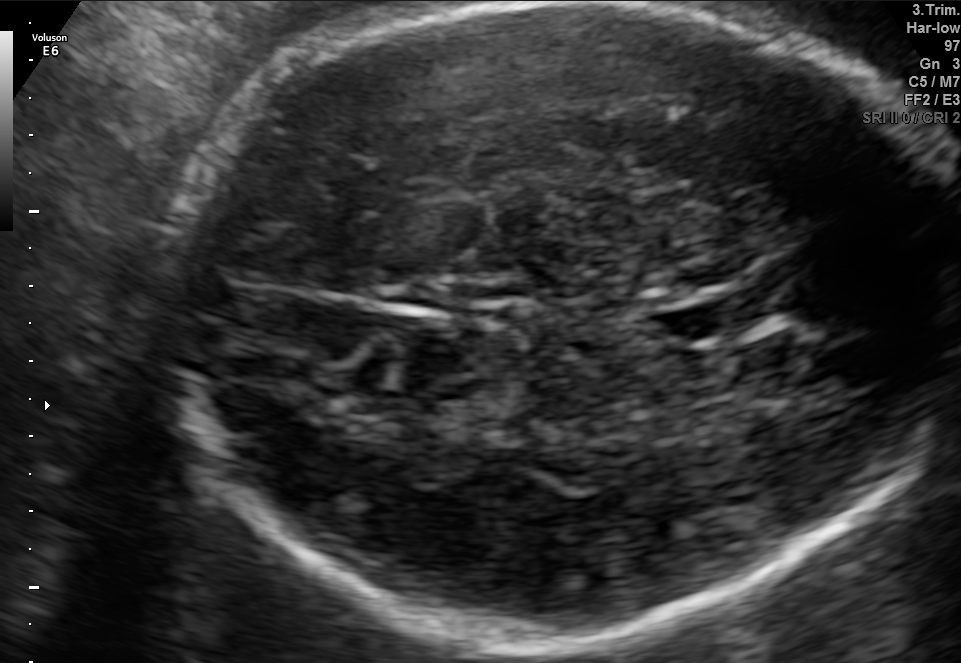
Fetal brain, trans-thalamic plane. Where is the fetal head?

Head bounding box: [169,3,952,650]